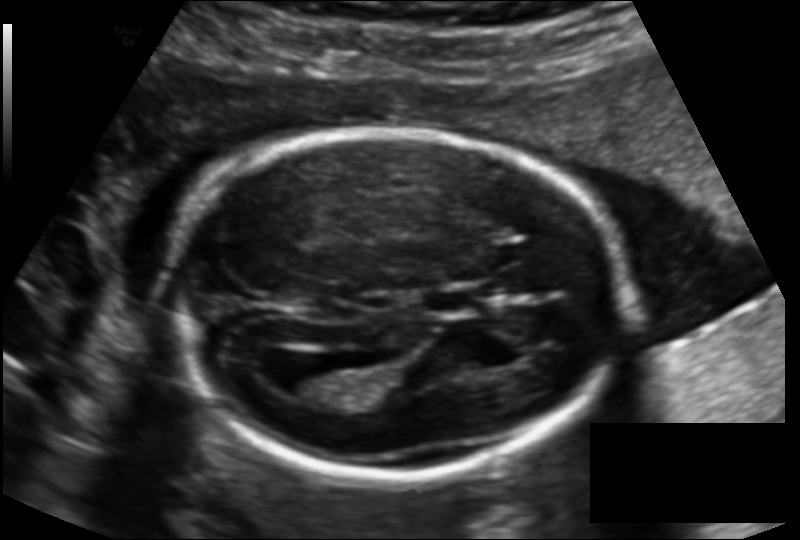
Fetal head ultrasound. Image width: 109.0 mm. Where is the lateral ventricle?

Lateral ventricle bounding box: [279,354,353,405]